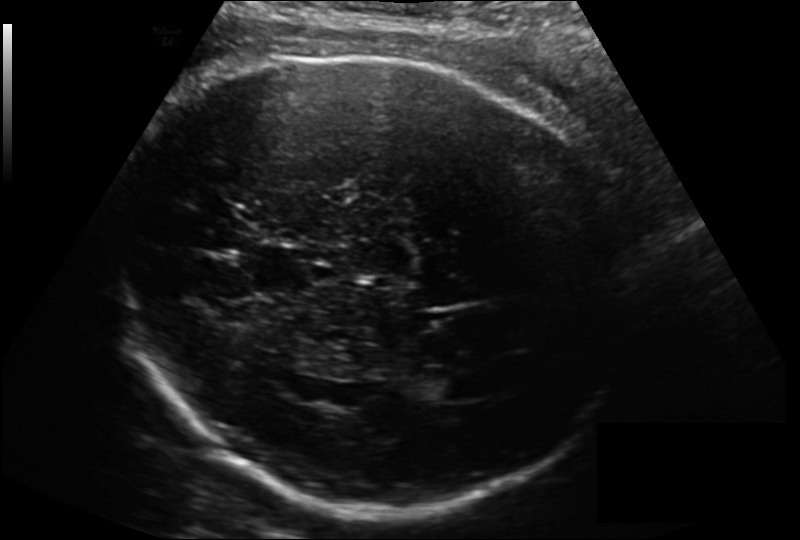
Fetal head ultrasound. Image width: 159.6 mm. Locate the fetal head.

Head: [113,55,635,507]